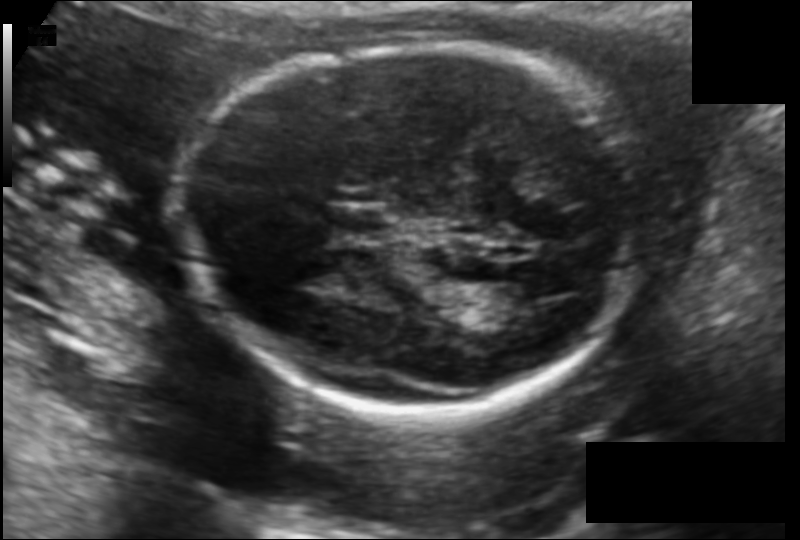
In this fetal head ultrasound, give the bounding box of the fetal head. Image width: 98.5 mm.

[186,46,634,414]